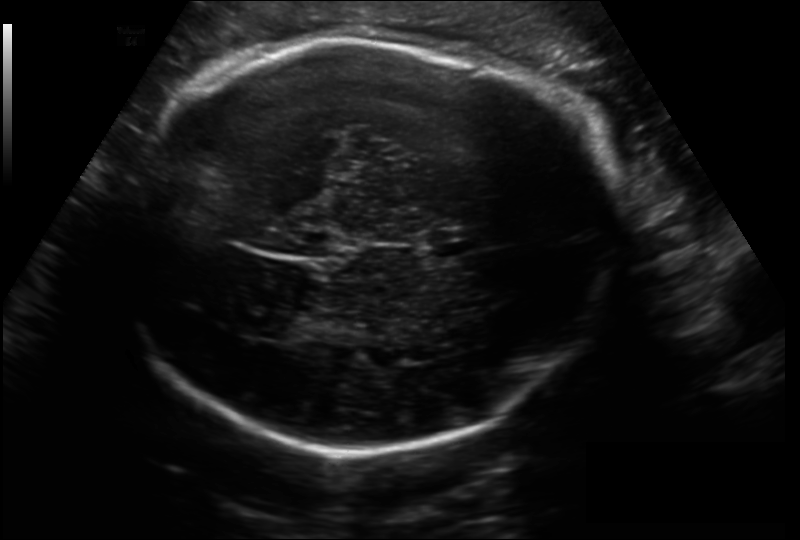
From this fetal ultrasound, estimate the head circumference (image width 164.9 mm).

Head circumference: 300.0 mm.